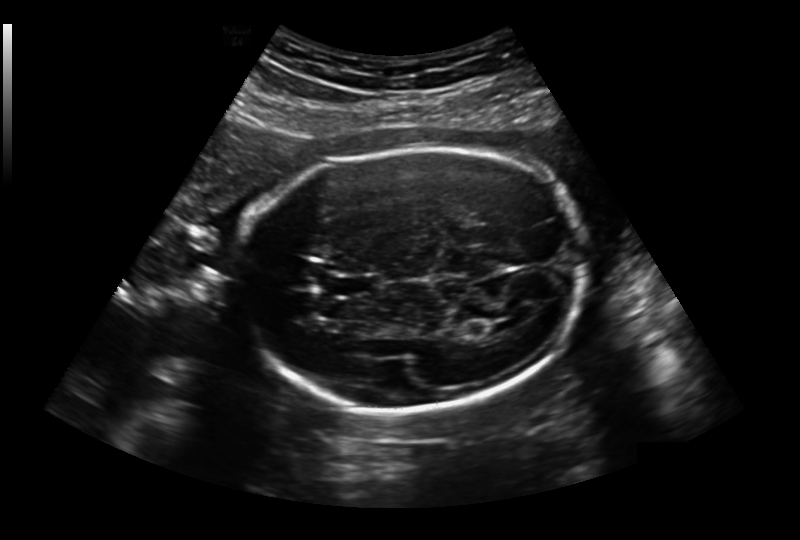
In this fetal head ultrasound, give the bounding box of the fetal head. Image width: 188.7 mm.

[239,150,586,410]